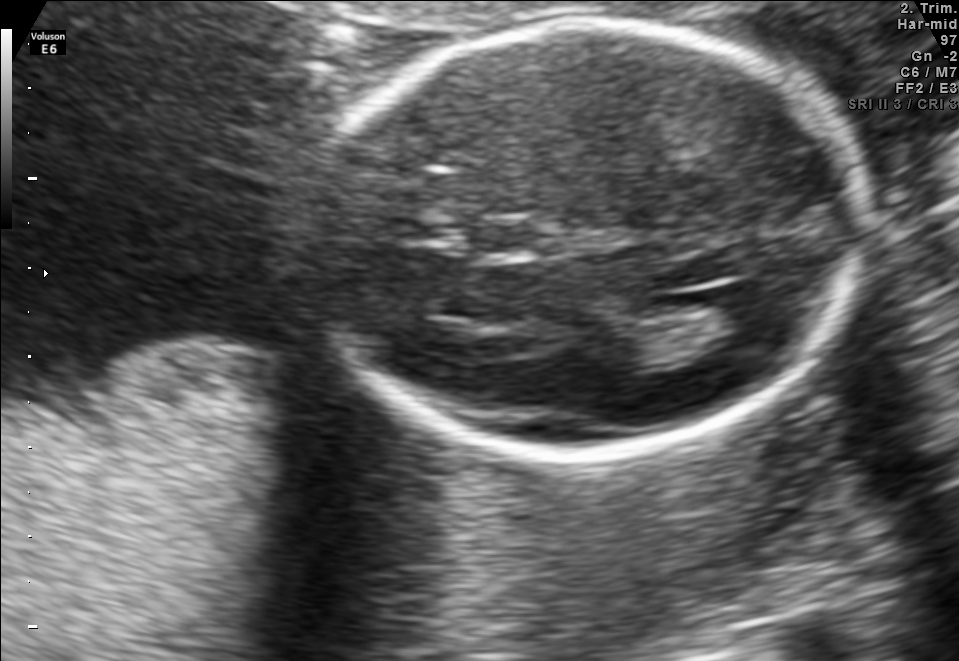
Fetal brain, trans-ventricular plane. Locate the lateral ventricle.

Lateral ventricle: [706,272,791,346]